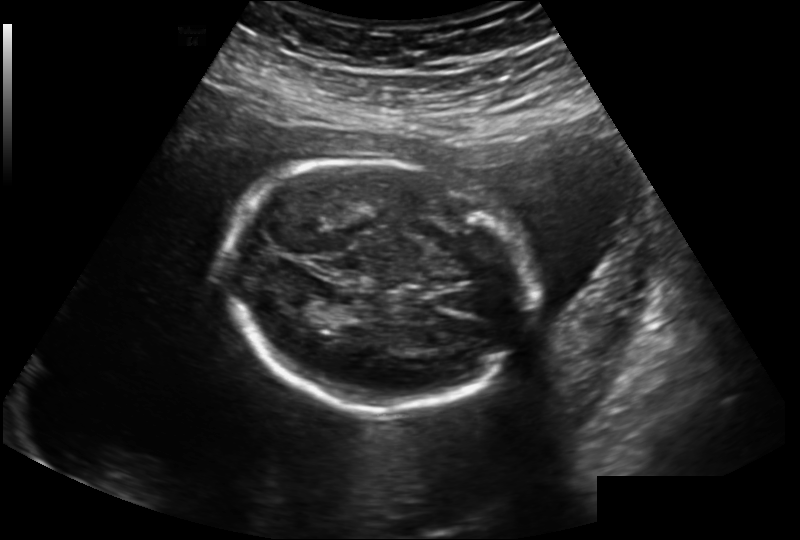
In this fetal head ultrasound, give bounding boxes for the head outline, cavum septum pellucidum (CSP), and lateral ventricle (LV), where visible. Image width: 161.6 mm.

Head: [223,160,531,409]